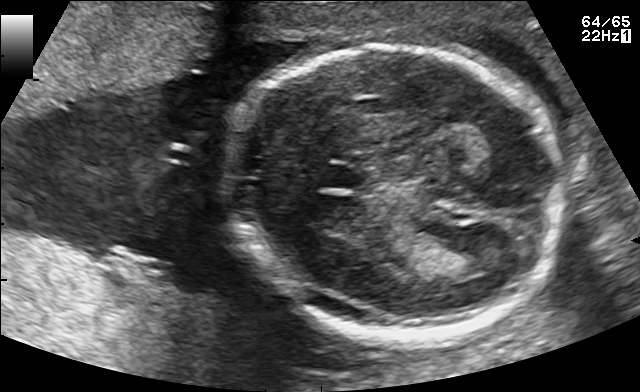
In this fetal brain, trans-thalamic plane, give the bounding box of the cavum septum pellucidum.

[320,164,361,189]